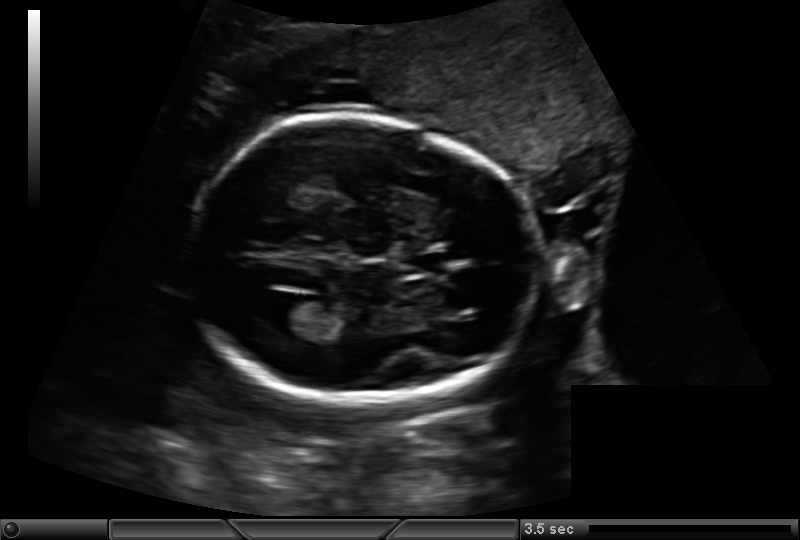
Fetal head ultrasound. Image width: 126.8 mm. Where is the fetal head?

Head bounding box: [189,117,540,402]